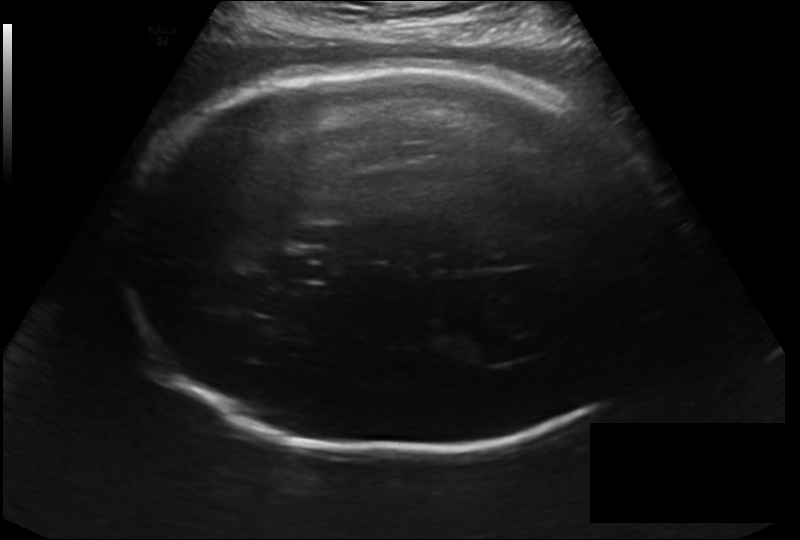
Fetal head ultrasound. Image width: 171.6 mm. Locate the cavum septum pellucidum.

CSP: [279,247,329,283]